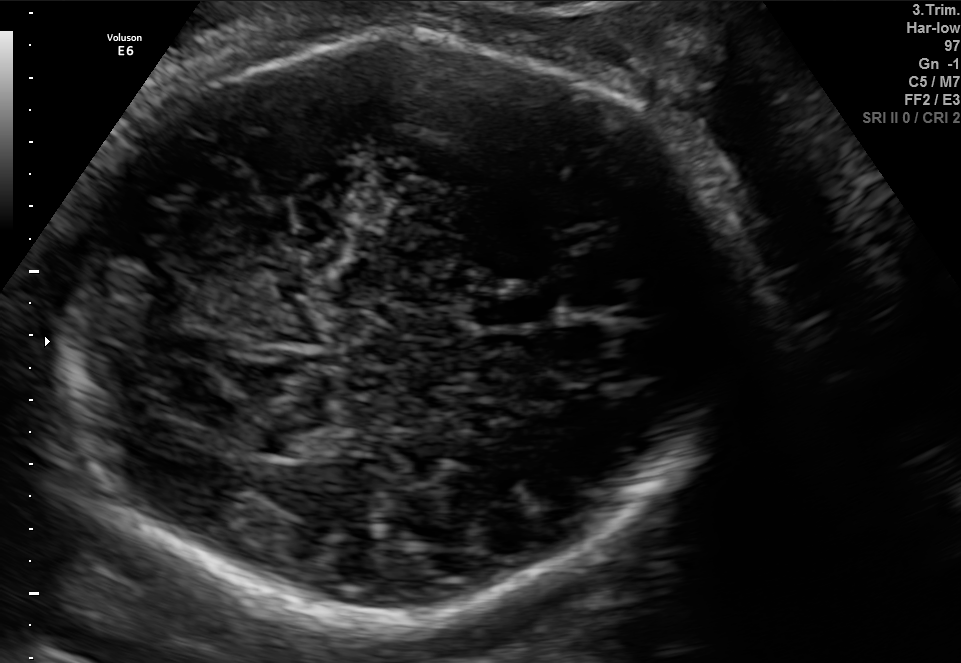
Fetal brain, trans-cerebellum plane. Locate the cavum septum pellucidum.

CSP: [469,287,558,331]